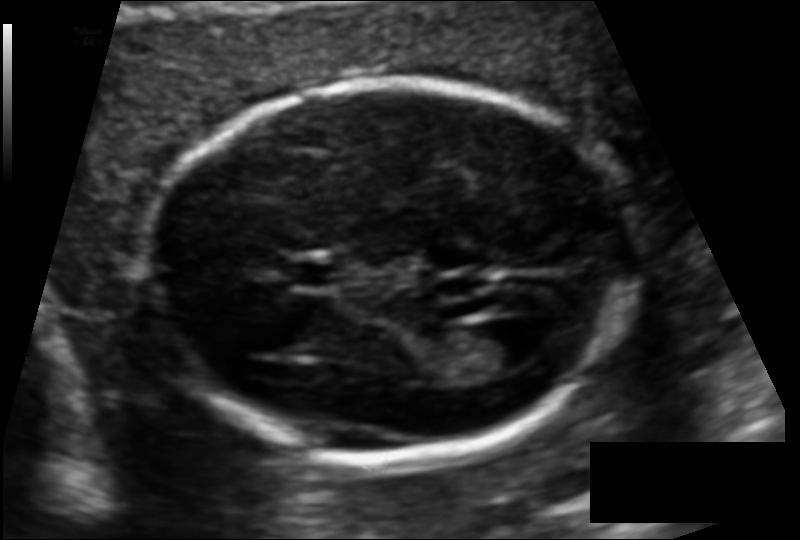
In this fetal head ultrasound, give the bounding box of the cavum septum pellucidum. Image width: 88.0 mm.

[287,263,343,286]